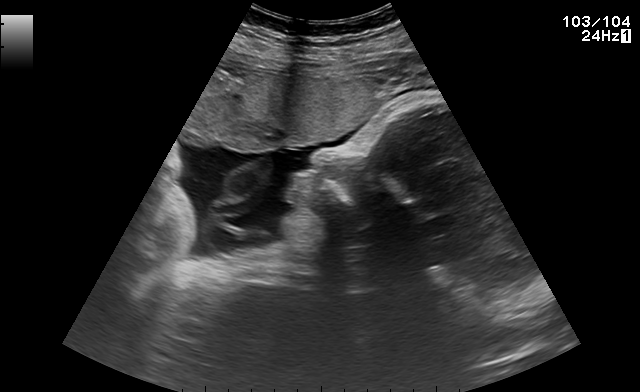
Which standard ultrasound plane is shown: fetal abdomen, fetal brain, fetal femur, fetal thorax, maternal cervix, or other? If it's fetal brain and one of the three standard brain planes (trans-thalamic, trans-cerebellum, trans-ventricular), name which.

Other